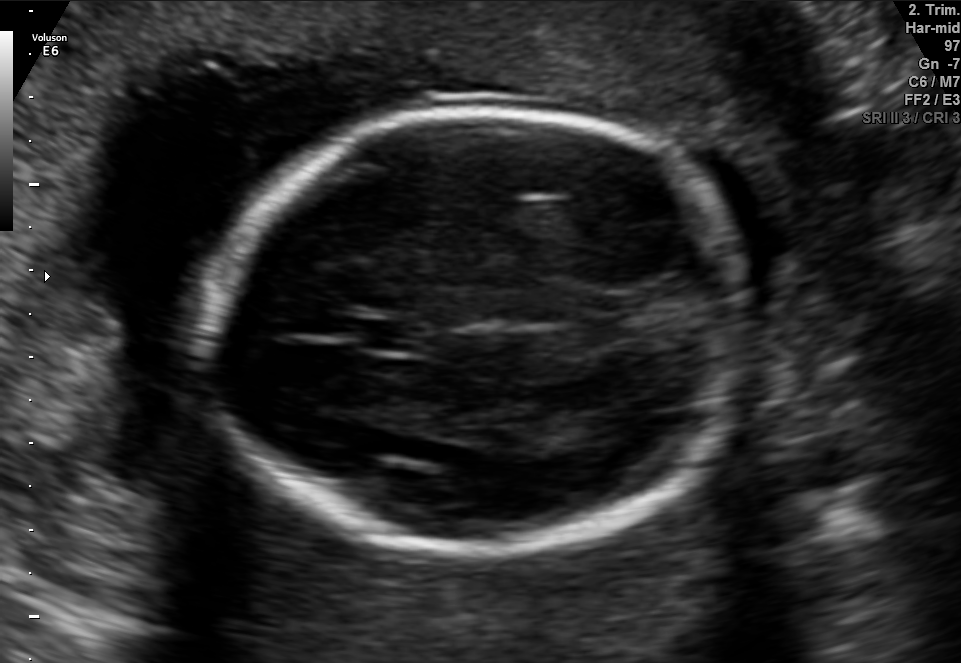
In this fetal brain, trans-thalamic plane, give bounding boxes for the head outline, cavum septum pellucidum (CSP), and lateral ventricle (LV), where visible.

Head: [208,107,751,558]
CSP: [358,317,425,352]